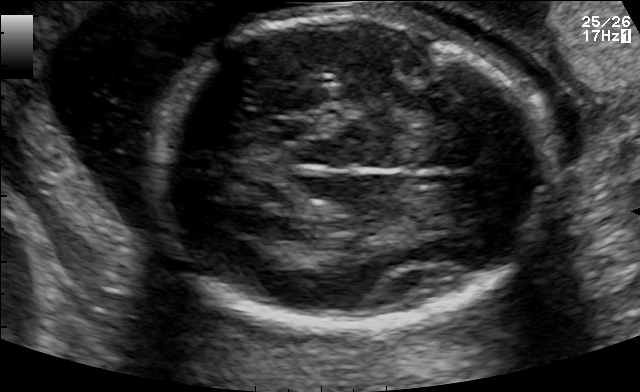
Fetal brain, trans-thalamic plane. Where is the fetal head?

Head bounding box: [153,18,553,326]